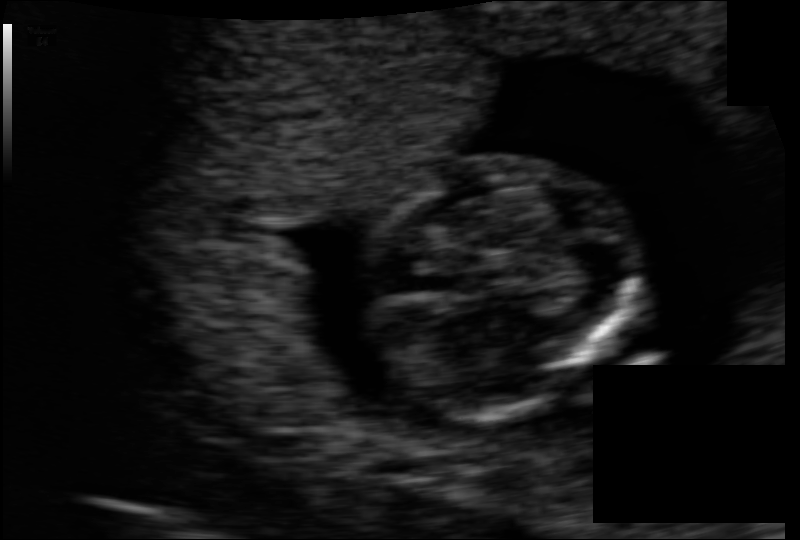
In this fetal head ultrasound, give the bounding box of the fetal head. Image width: 66.6 mm.

[361,153,629,415]